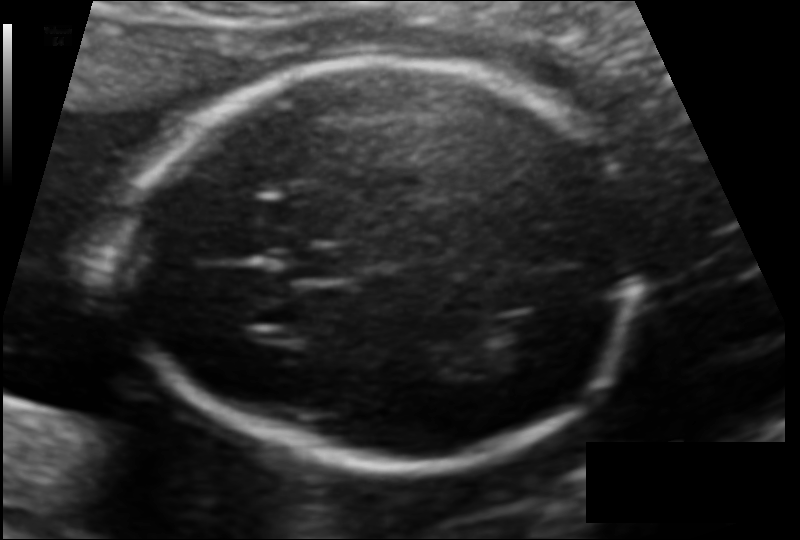
From this fetal ultrasound, estimate the head circumference (image width 92.5 mm).

Head circumference: 171.8 mm.